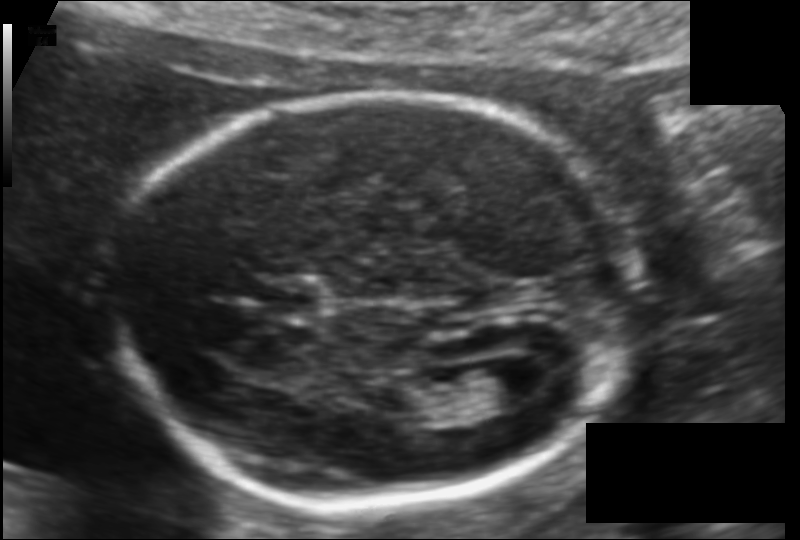
Fetal head ultrasound. Image width: 92.0 mm. Locate the lateral ventricle.

Lateral ventricle: [461,354,542,417]